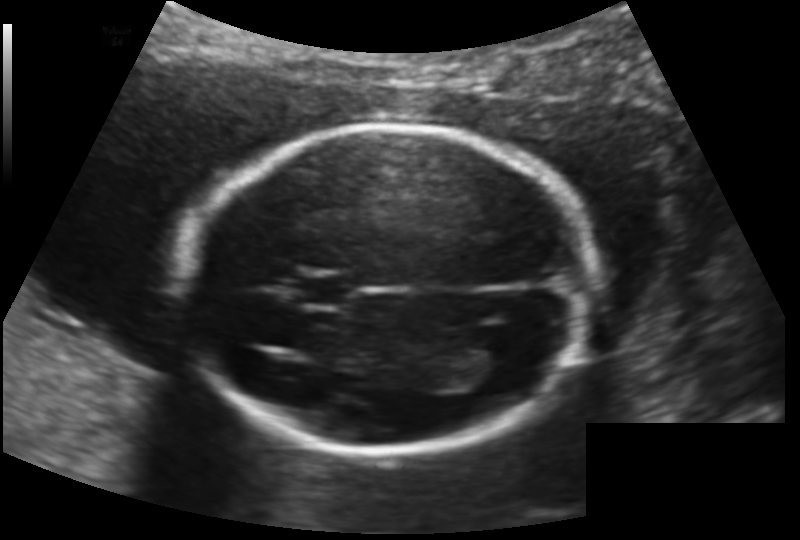
What is the fetal head circumference? Image width is 116.3 mm.

174.8 mm